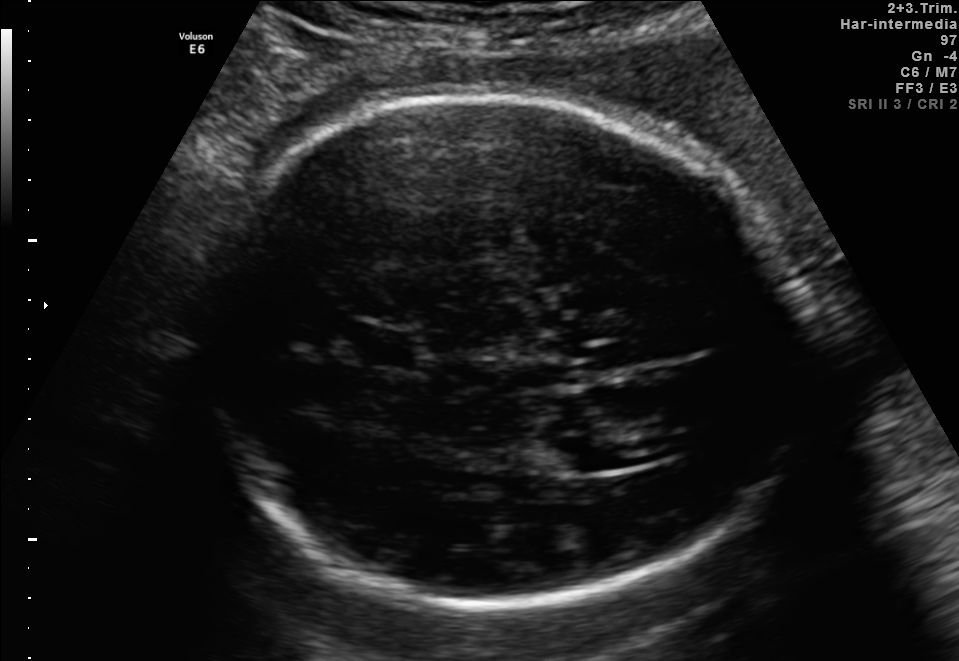
In this fetal brain, trans-ventricular plane, give the bounding box of the cavum septum pellucidum.

[341,320,437,378]